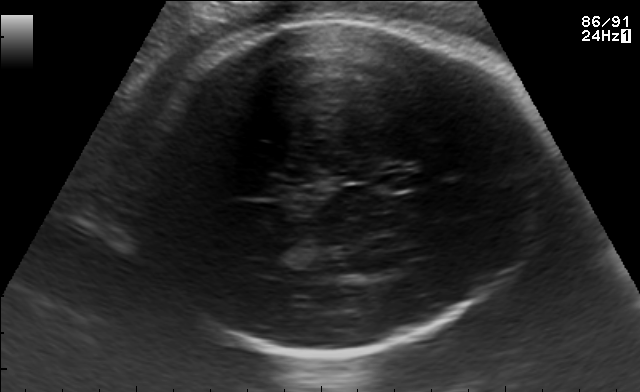
Fetal brain, trans-thalamic plane. Locate the cavum septum pellucidum.

CSP: [380,167,426,194]